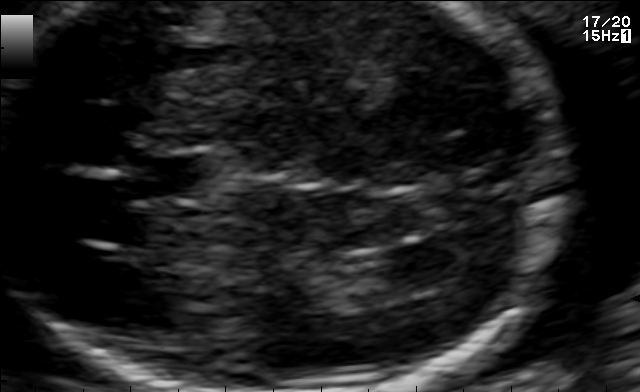
In this fetal brain, trans-ventricular plane, give the bounding box of the cavum septum pellucidum.

[130,157,201,197]